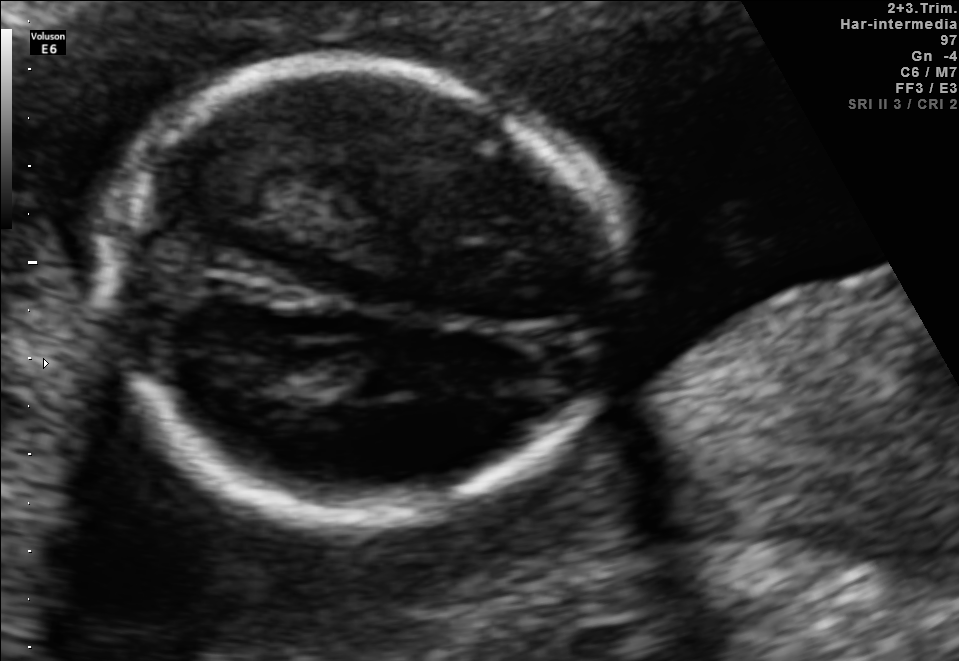
Fetal brain, trans-thalamic plane. Locate the fetal head.

Head: [99,66,624,527]